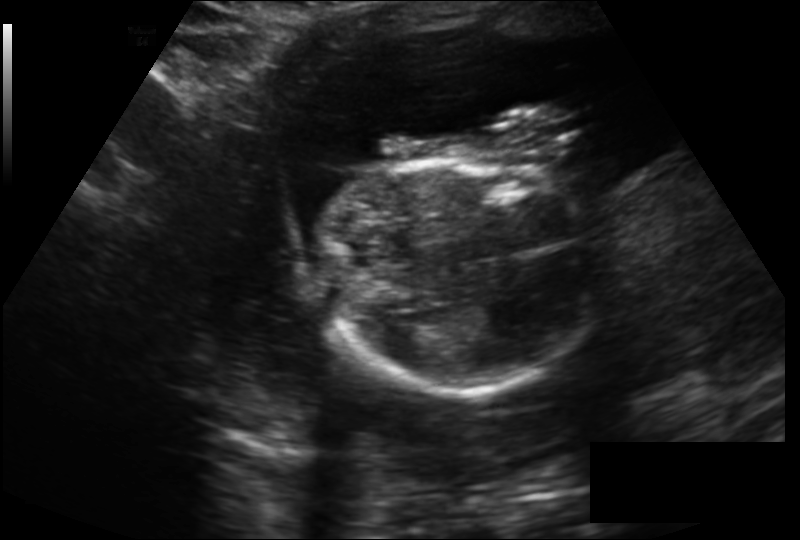
Estimate the fetal head circumference from this 2D ultrasound.

Head circumference: 160.8 mm (image width 155.8 mm).